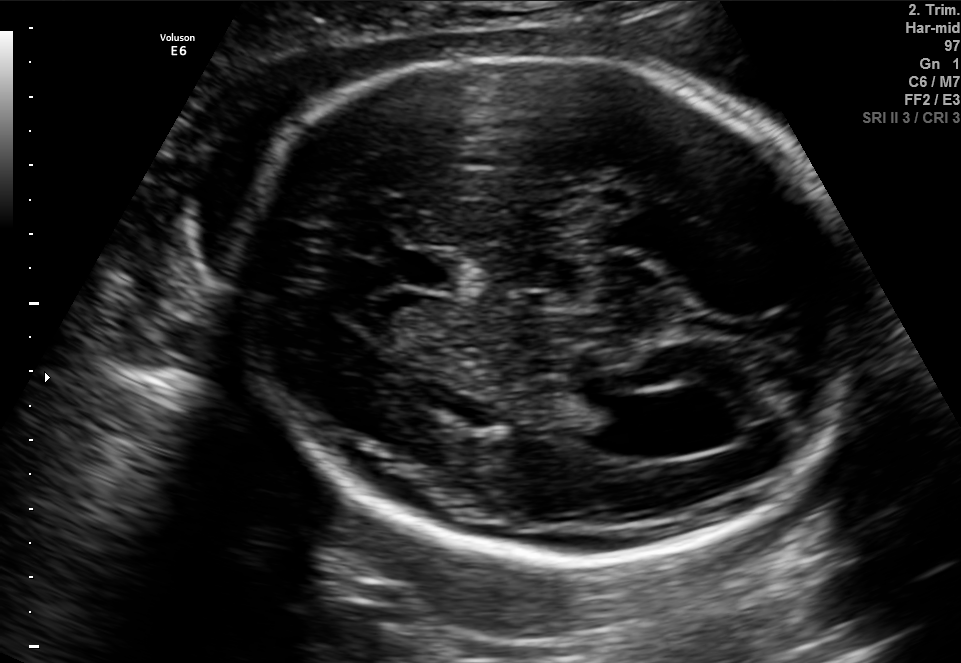
In this fetal brain, trans-ventricular plane, give the bounding box of the cavum septum pellucidum.

[375,244,472,296]